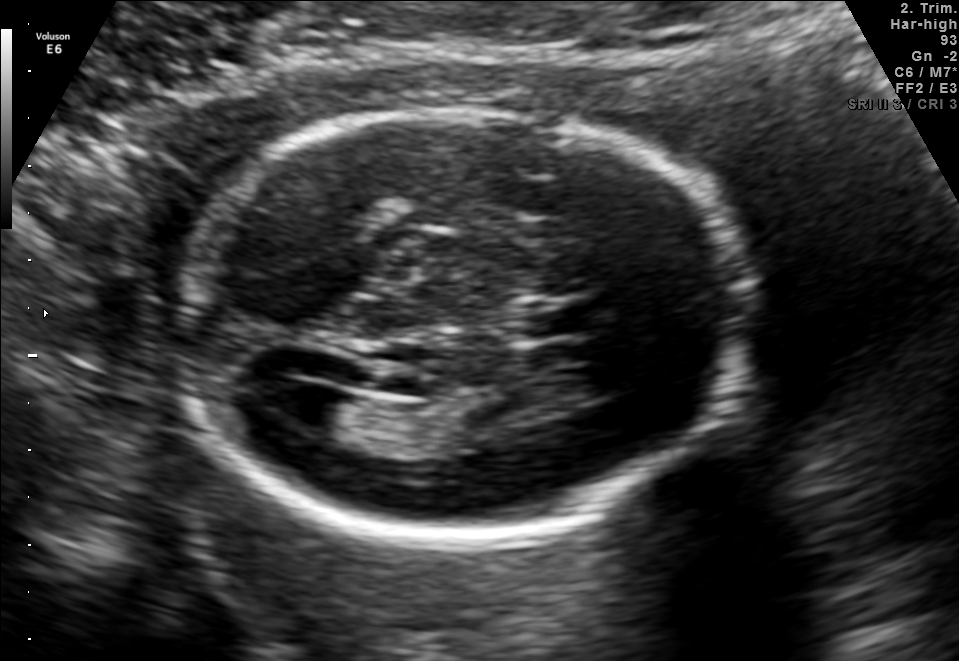
Fetal brain, trans-ventricular plane. Locate the fetal head.

Head: [167,95,762,556]